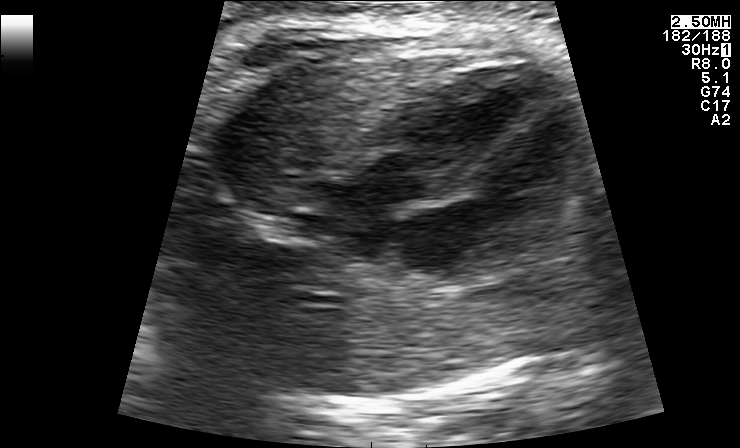
This is a 2D ultrasound frame. Does it show fetal abdomen, fetal brain, fetal femur, fetal thorax, maternal cervix, or other? If it's fetal brain and one of the three standard brain planes (trans-thalamic, trans-cerebellum, trans-ventricular), name which.

Fetal thorax